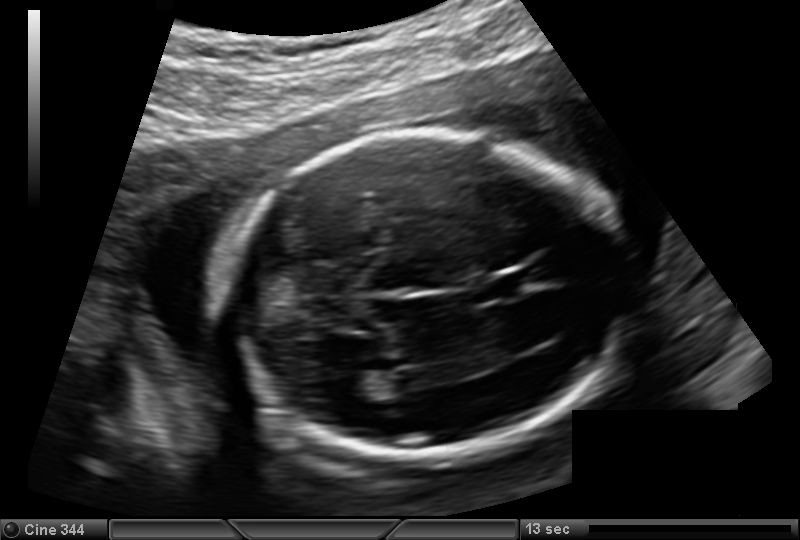
Fetal head ultrasound. Image width: 115.3 mm. Where is the lateral ventricle?

Lateral ventricle bounding box: [332,372,376,406]